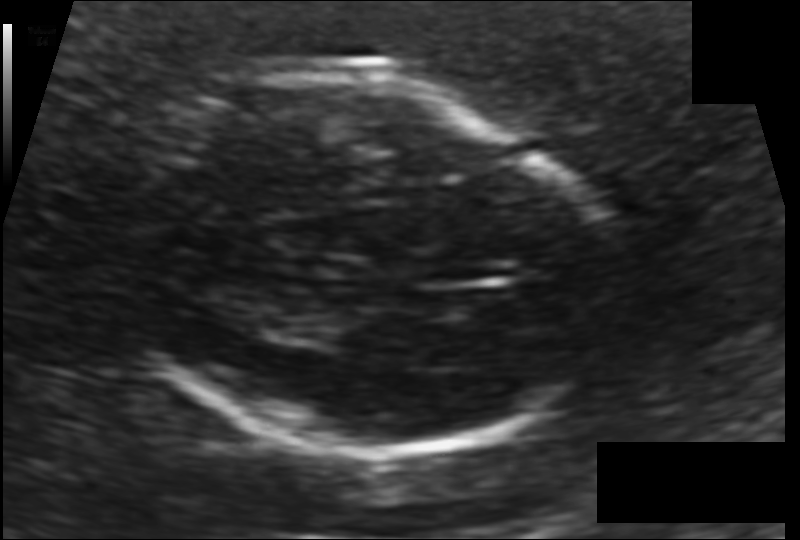
Fetal head ultrasound. Image width: 105.5 mm. Where is the fetal head?

Head bounding box: [113,78,608,452]